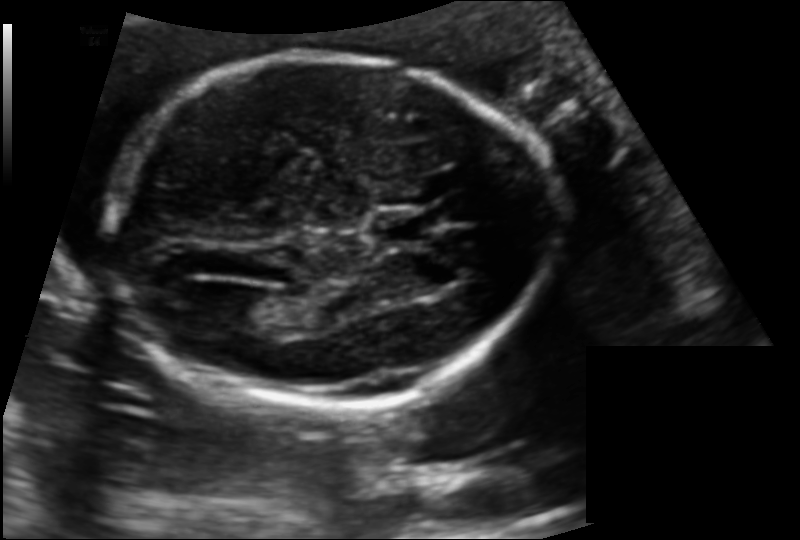
Estimate the fetal head circumference from this 2D ultrasound. Image width: 105.8 mm.

Head circumference: 171.7 mm.